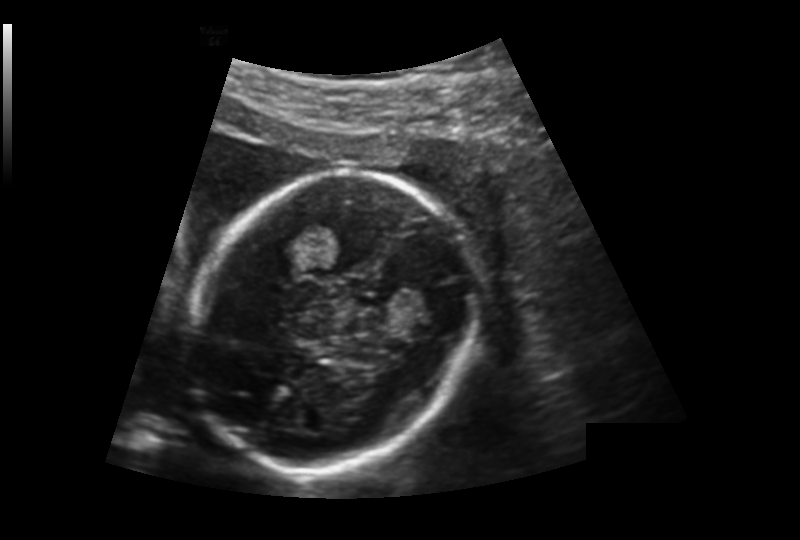
What is the fetal head circumference? Image width is 140.4 mm.

165.7 mm